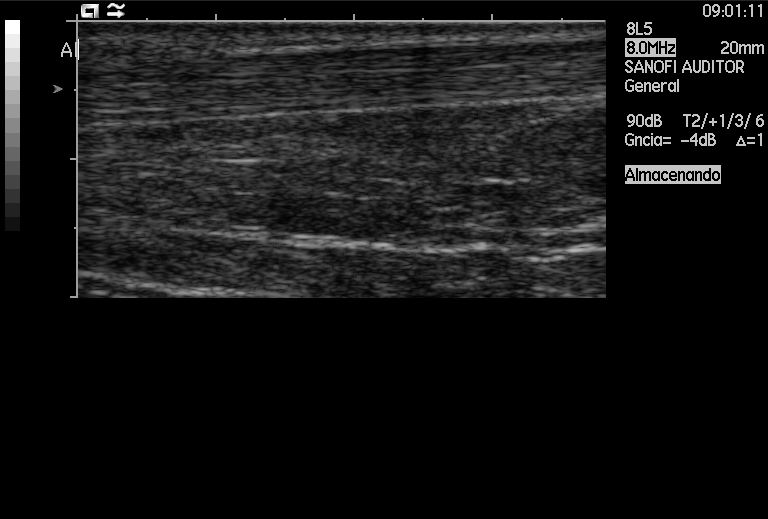
Classify this ultrasound image as one of these — fetal abdomen, fetal brain, fetal femur, fetal thorax, maternal cervix, or other. If it's fetal brain and one of the three standard brain planes (trans-thalamic, trans-cerebellum, trans-ventricular), name which.

Other